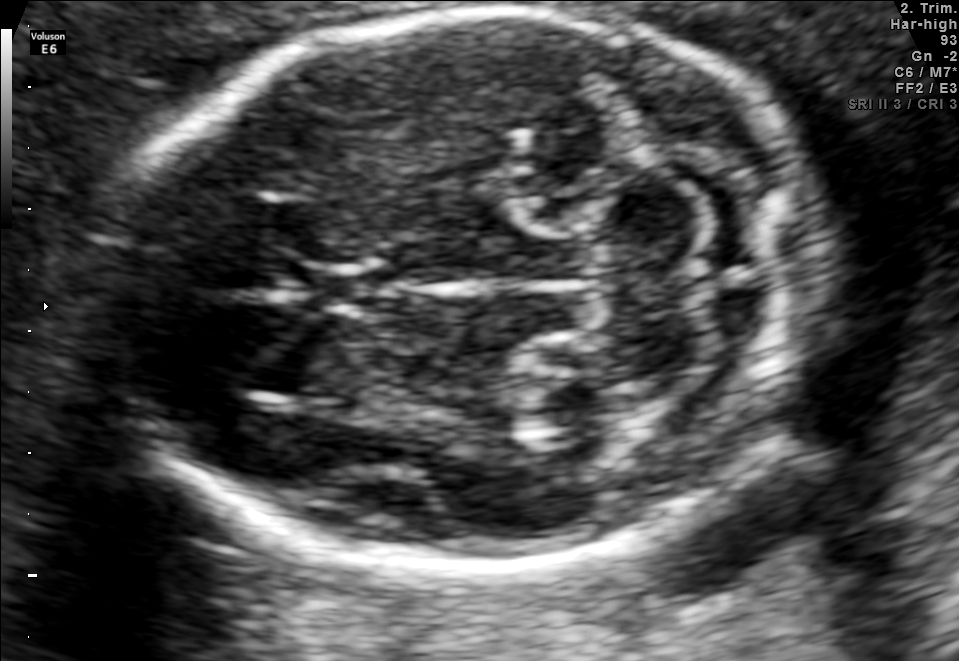
In this fetal brain, trans-cerebellum plane, give the bounding box of the cavum septum pellucidum.

[308,266,399,312]